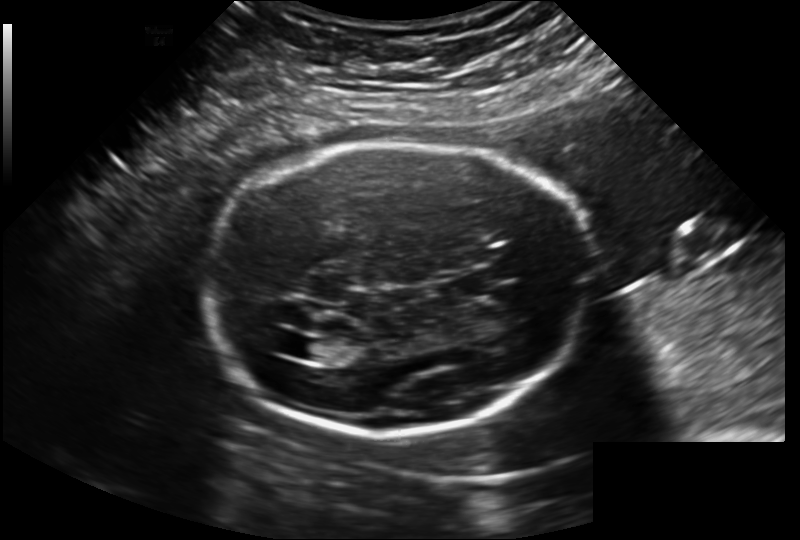
Fetal head ultrasound. Image width: 161.6 mm. Locate the fetal head and, if visible, the cavum septum pellucidum (CSP) and lateral ventricle (LV). Give bounding boxes as [x1,y1,x2,y2].

Head: [205,141,585,433]
CSP: [435,269,491,308]
Lateral ventricle: [285,333,327,363]